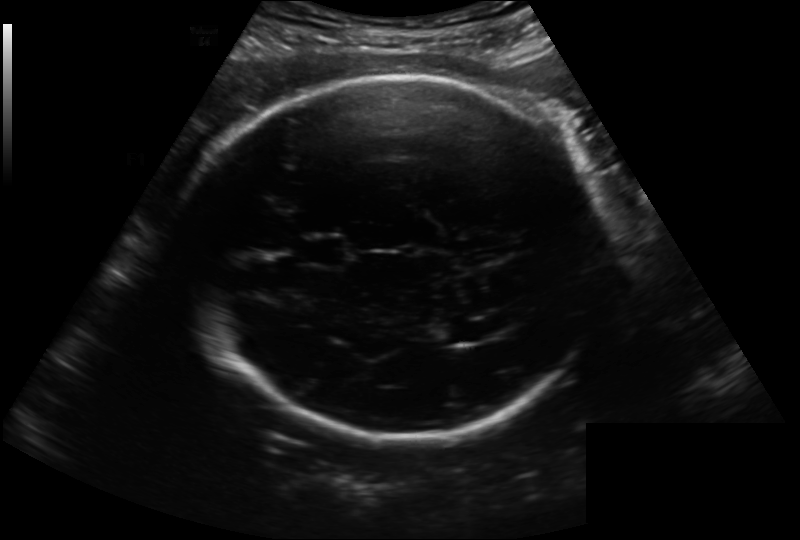
Fetal head ultrasound. Image width: 177.3 mm. Give [x1,y1,x2,y2] bounding boxes for each visible structure among: fetal head, CSP, LV.

Head: [179,74,607,436]
CSP: [303,237,346,266]
Lateral ventricle: [434,321,474,345]